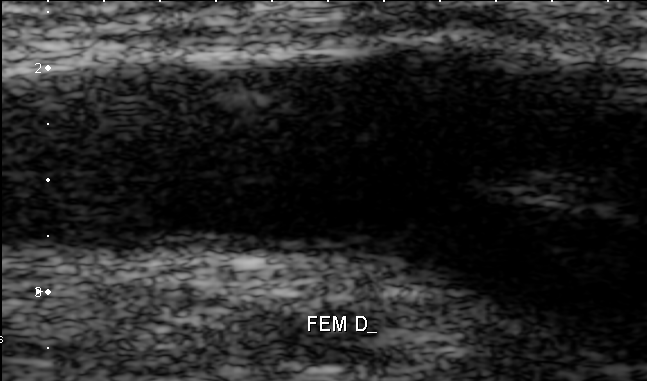
Identify the standard plane in this ultrasound image: fetal abdomen, fetal brain, fetal femur, fetal thorax, maternal cervix, or other. If it's fetal brain and one of the three standard brain planes (trans-thalamic, trans-cerebellum, trans-ventricular), name which.

Other